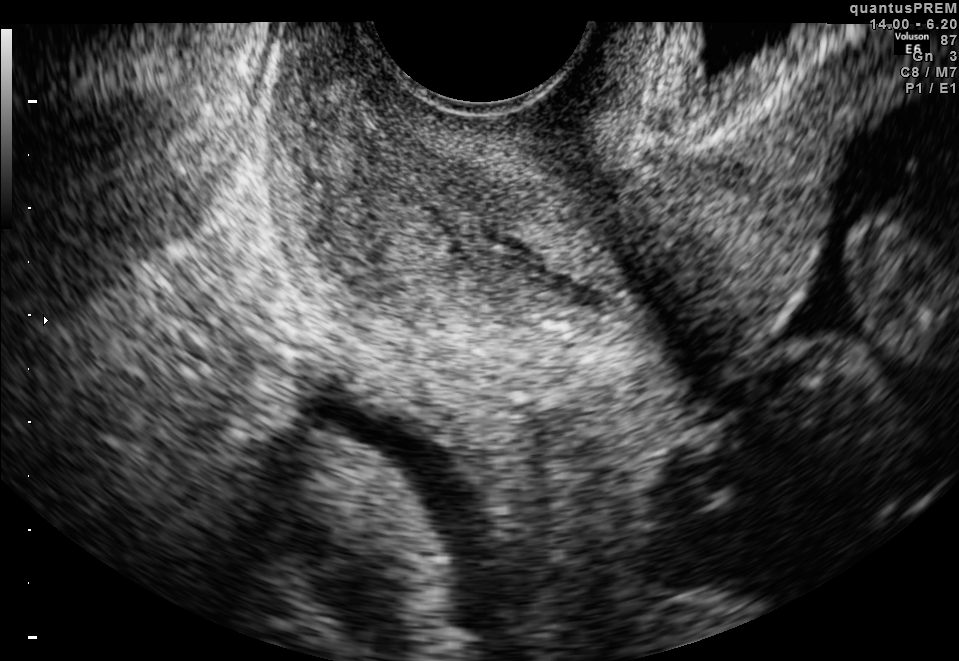
Which standard ultrasound plane is shown: fetal abdomen, fetal brain, fetal femur, fetal thorax, maternal cervix, or other? If it's fetal brain and one of the three standard brain planes (trans-thalamic, trans-cerebellum, trans-ventricular), name which.

Maternal cervix